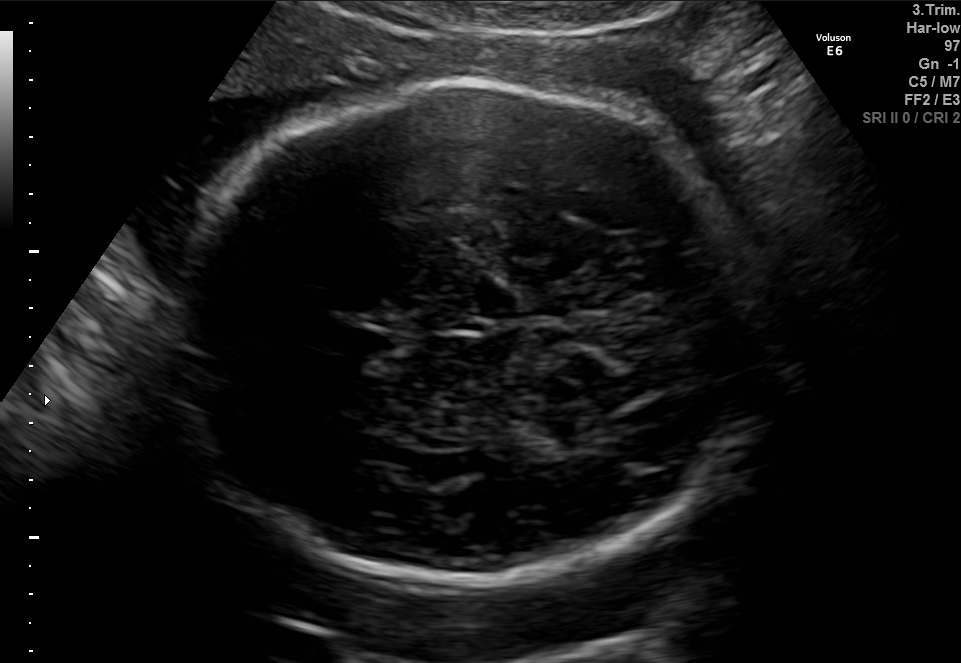
In this fetal brain, trans-thalamic plane, give the bounding box of the cavum septum pellucidum.

[347,328,395,357]